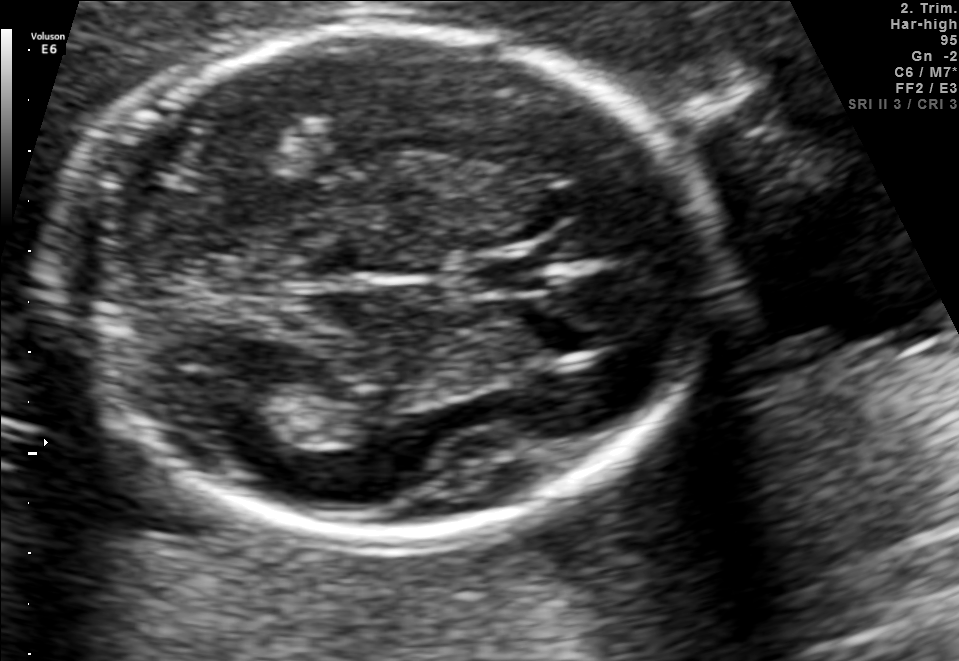
In this fetal brain, trans-thalamic plane, give the bounding box of the cavum septum pellucidum.

[464,254,550,295]